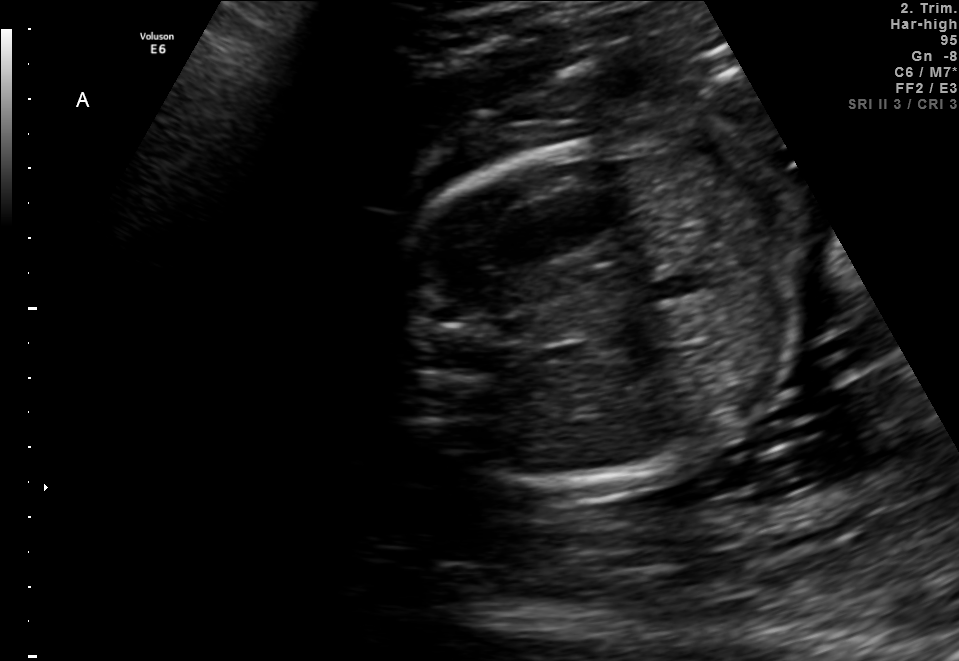
Identify the standard plane in this ultrasound image: fetal abdomen, fetal brain, fetal femur, fetal thorax, maternal cervix, or other. If it's fetal brain and one of the three standard brain planes (trans-thalamic, trans-cerebellum, trans-ventricular), name which.

Fetal brain